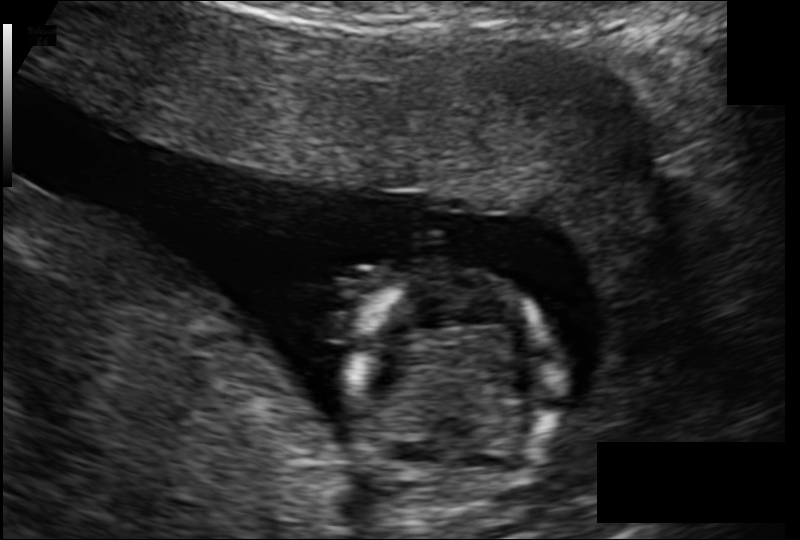
Estimate the fetal head circumference from this 2D ultrasound.

Head circumference: 93.3 mm (image width 98.6 mm).